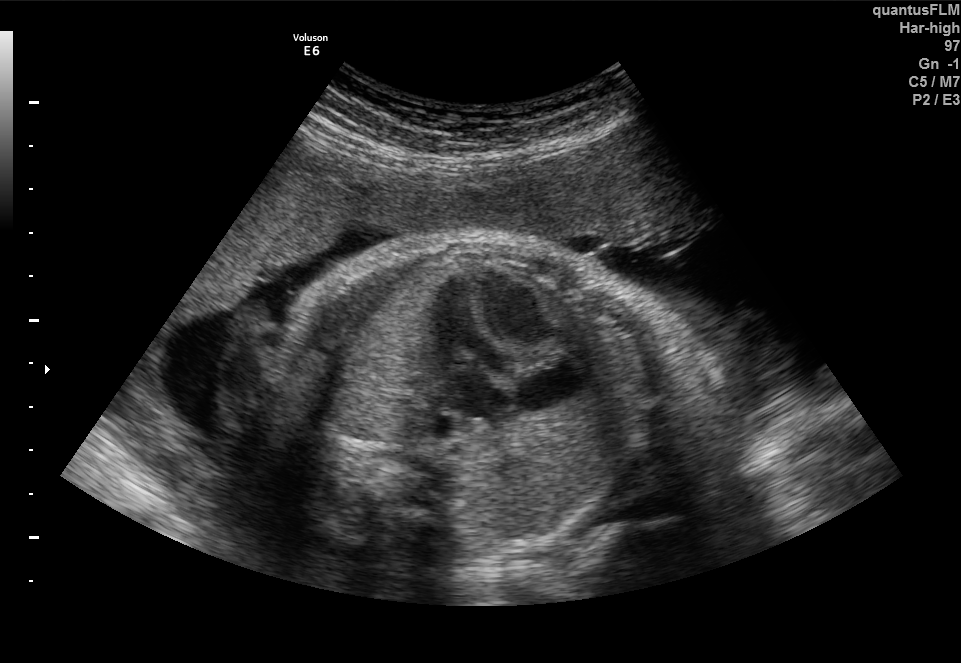
This is a 2D ultrasound frame. Does it show fetal abdomen, fetal brain, fetal femur, fetal thorax, maternal cervix, or other? If it's fetal brain and one of the three standard brain planes (trans-thalamic, trans-cerebellum, trans-ventricular), name which.

Fetal thorax